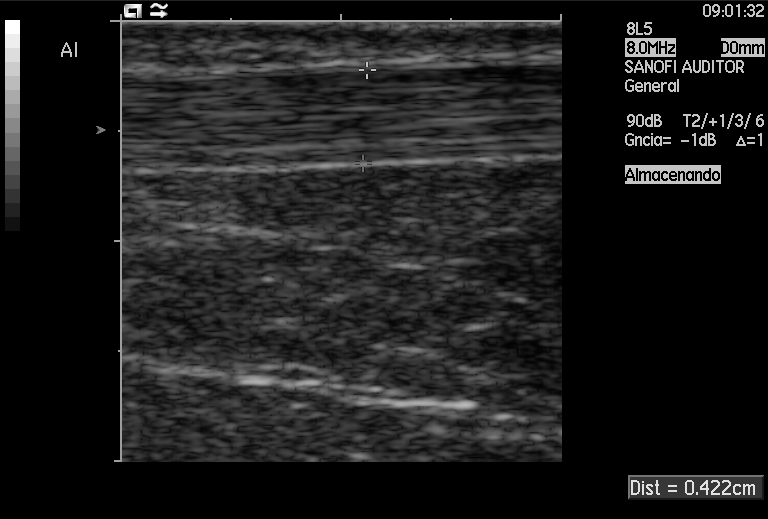
Classify this ultrasound image as one of these — fetal abdomen, fetal brain, fetal femur, fetal thorax, maternal cervix, or other. If it's fetal brain and one of the three standard brain planes (trans-thalamic, trans-cerebellum, trans-ventricular), name which.

Other